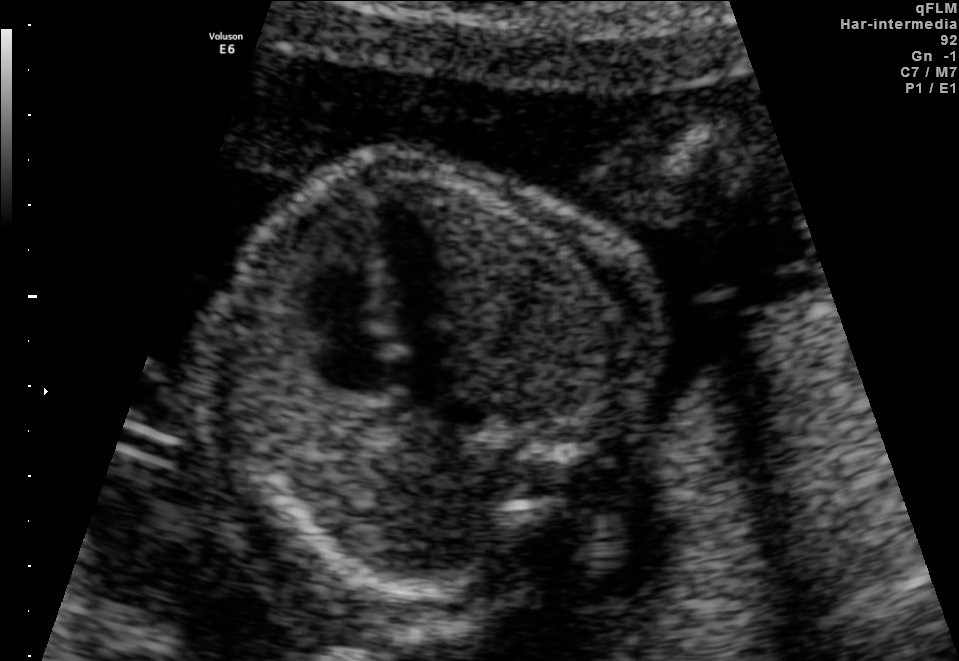
Classify this ultrasound image as one of these — fetal abdomen, fetal brain, fetal femur, fetal thorax, maternal cervix, or other. If it's fetal brain and one of the three standard brain planes (trans-thalamic, trans-cerebellum, trans-ventricular), name which.

Fetal thorax